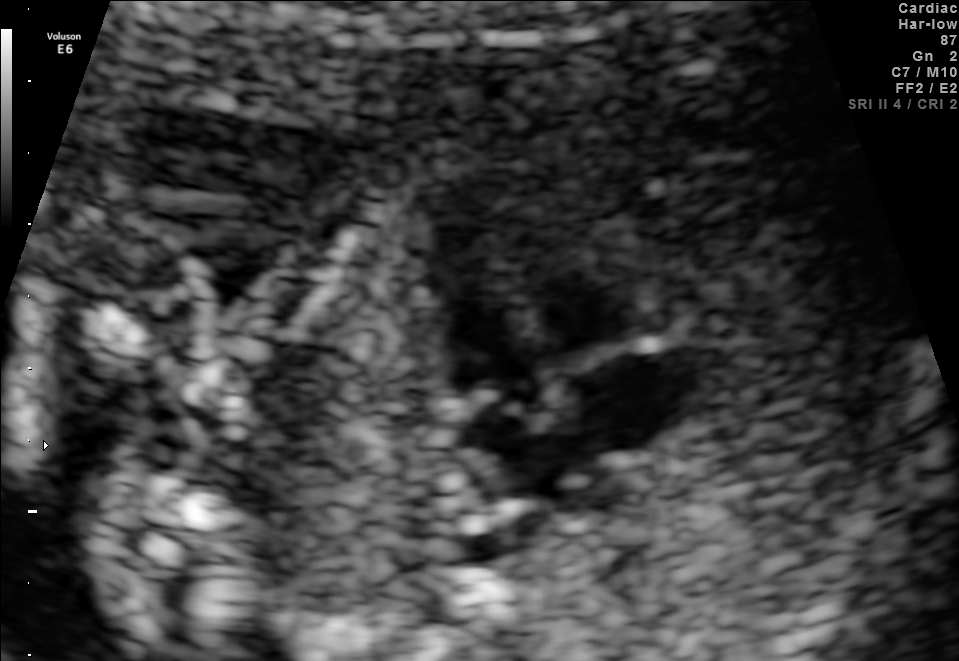
Classify this ultrasound image as one of these — fetal abdomen, fetal brain, fetal femur, fetal thorax, maternal cervix, or other. If it's fetal brain and one of the three standard brain planes (trans-thalamic, trans-cerebellum, trans-ventricular), name which.

Fetal thorax